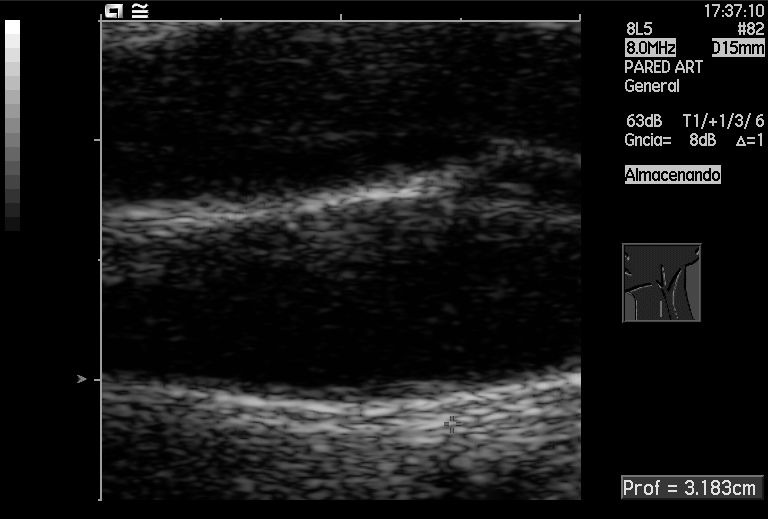
Identify the standard plane in this ultrasound image: fetal abdomen, fetal brain, fetal femur, fetal thorax, maternal cervix, or other. If it's fetal brain and one of the three standard brain planes (trans-thalamic, trans-cerebellum, trans-ventricular), name which.

Other